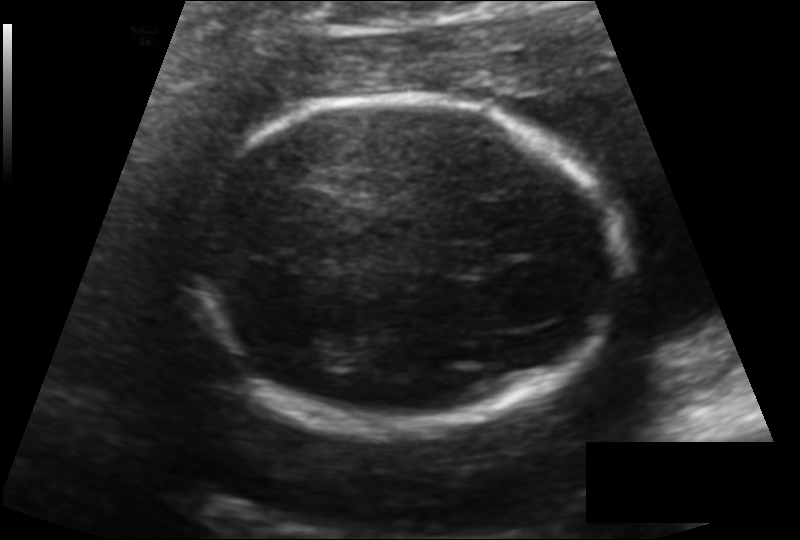
Fetal head ultrasound. Image width: 109.0 mm. Give [x1,y1,x2,y2] bounding boxes for each visible structure among: fetal head, CSP, LV.

Head: [178,99,627,430]